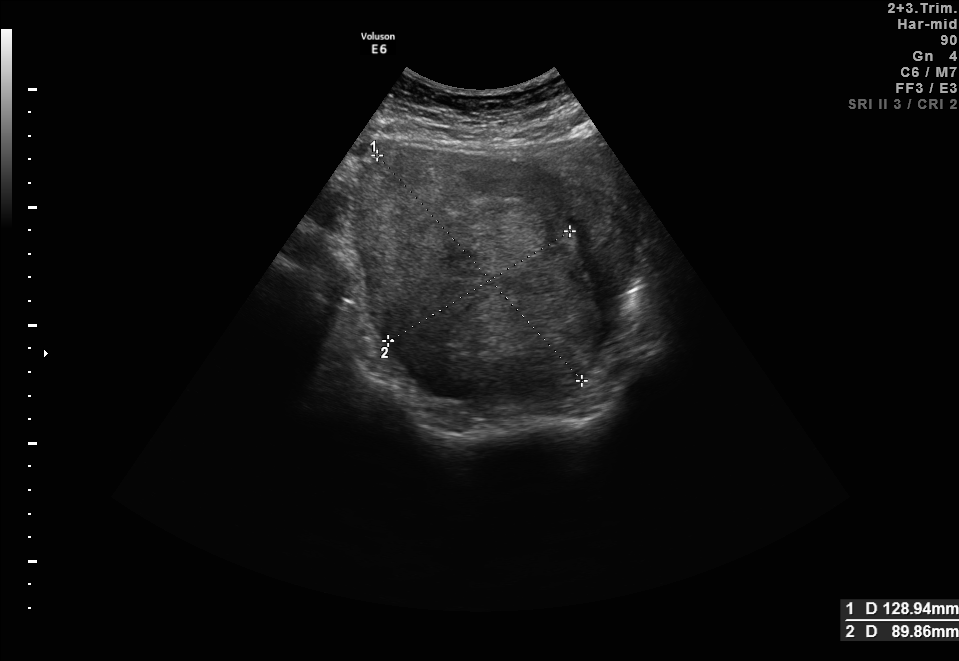
Classify this ultrasound image as one of these — fetal abdomen, fetal brain, fetal femur, fetal thorax, maternal cervix, or other. If it's fetal brain and one of the three standard brain planes (trans-thalamic, trans-cerebellum, trans-ventricular), name which.

Other